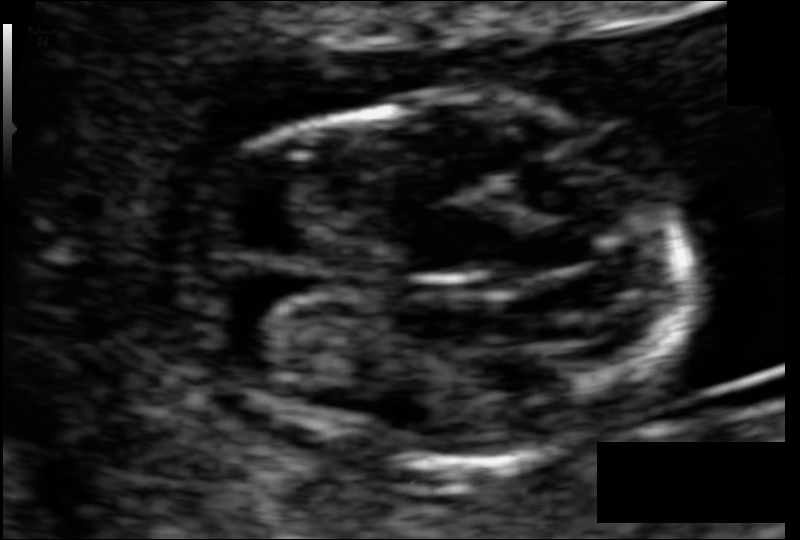
Fetal head ultrasound. Image width: 41.8 mm. Locate the fetal head and, if visible, the cavum septum pellucidum (CSP) and lateral ventricle (LV). Give bounding boxes as [x1,y1,x2,y2].

Head: [180,100,697,463]